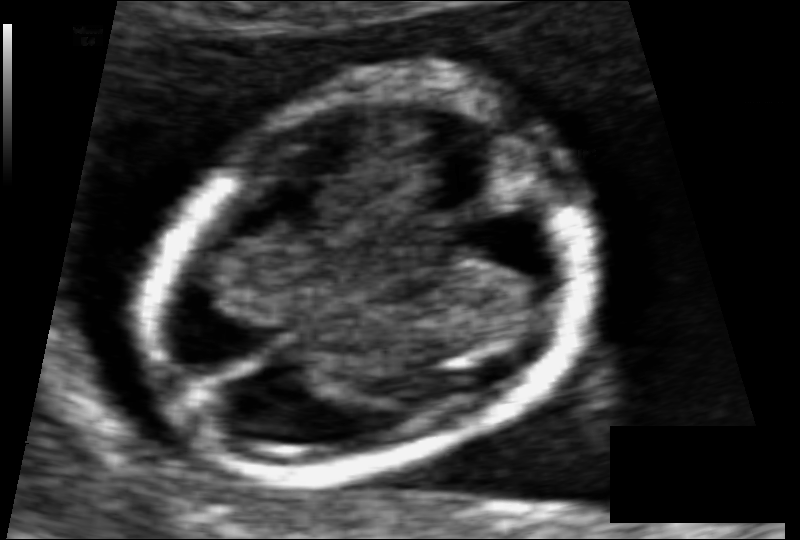
In this fetal head ultrasound, give the bounding box of the fetal head. Image width: 49.2 mm.

[143,87,586,477]